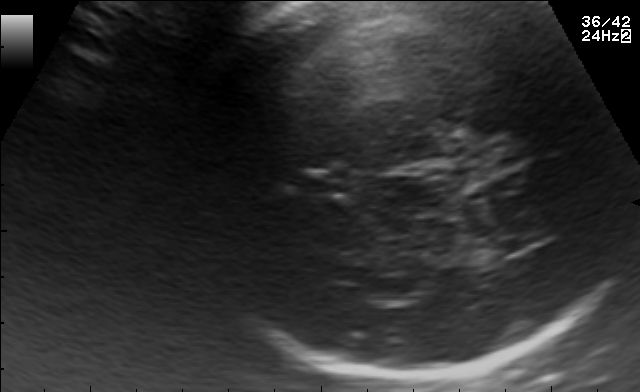
Fetal brain, trans-thalamic plane. Where is the fetal head?

Head bounding box: [182,2,627,378]